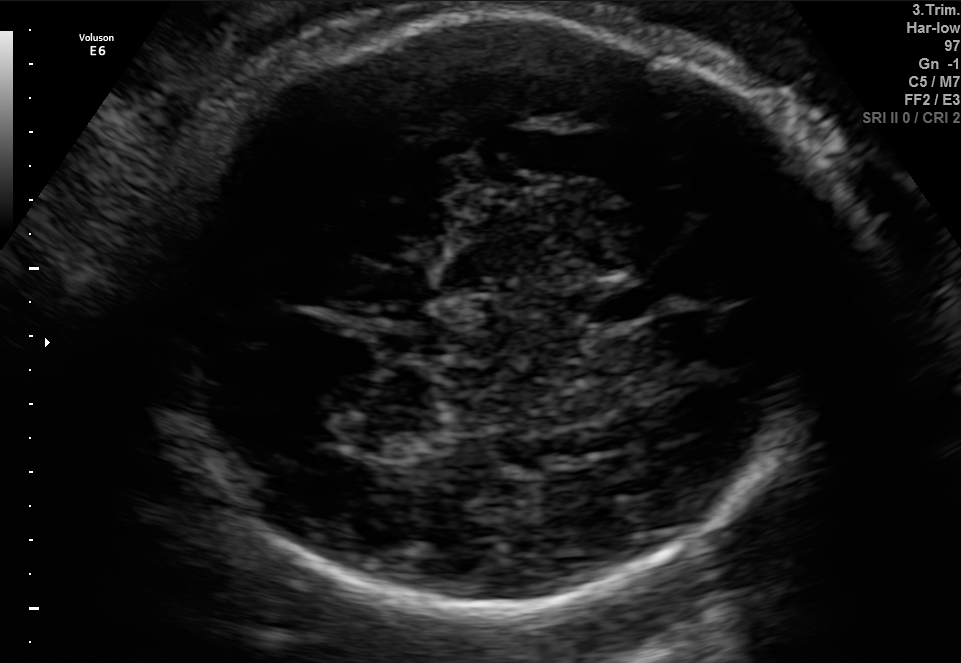
Fetal brain, trans-thalamic plane. Give [x1,y1,x2,y2] bounding boxes for each visible structure among: fetal head, CSP, LV.

Head: [149,12,836,609]
CSP: [578,281,657,336]